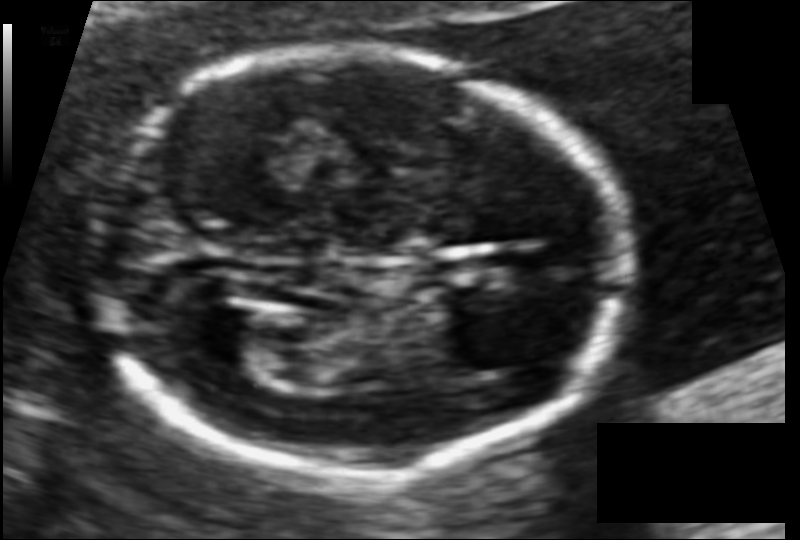
Fetal head ultrasound. Image width: 69.9 mm. Give [x1,y1,x2,y2] bounding boxes for each visible structure among: fetal head, CSP, LV.

Head: [96,49,619,475]
Lateral ventricle: [180,298,276,373]